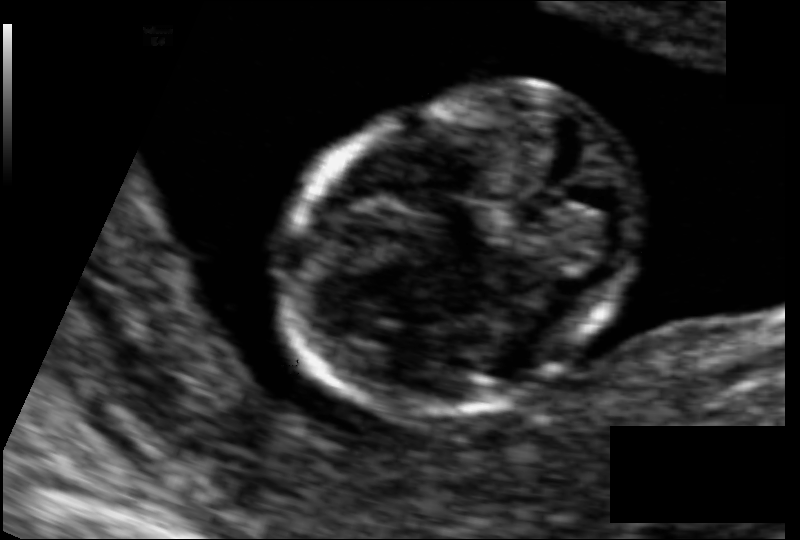
From this fetal ultrasound, estimate the head circumference (image width 52.4 mm).

Head circumference: 72.8 mm.